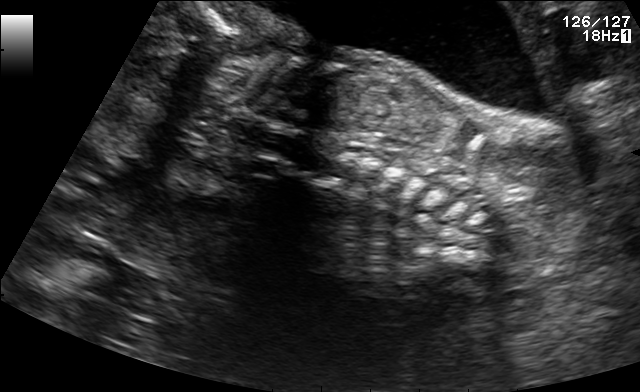
Identify the standard plane in this ultrasound image: fetal abdomen, fetal brain, fetal femur, fetal thorax, maternal cervix, or other. If it's fetal brain and one of the three standard brain planes (trans-thalamic, trans-cerebellum, trans-ventricular), name which.

Other